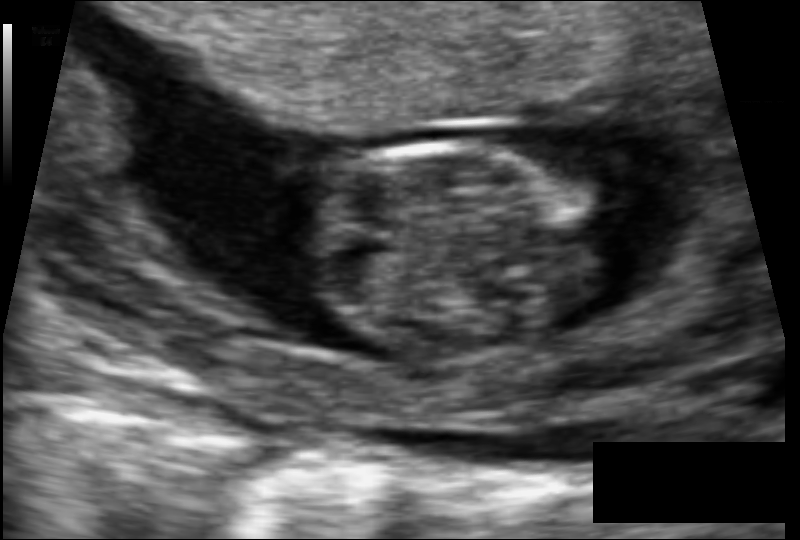
Measure the fetal head circumference shown in this ultrasound image. Image width: 61.8 mm.

Head circumference: 60.3 mm.